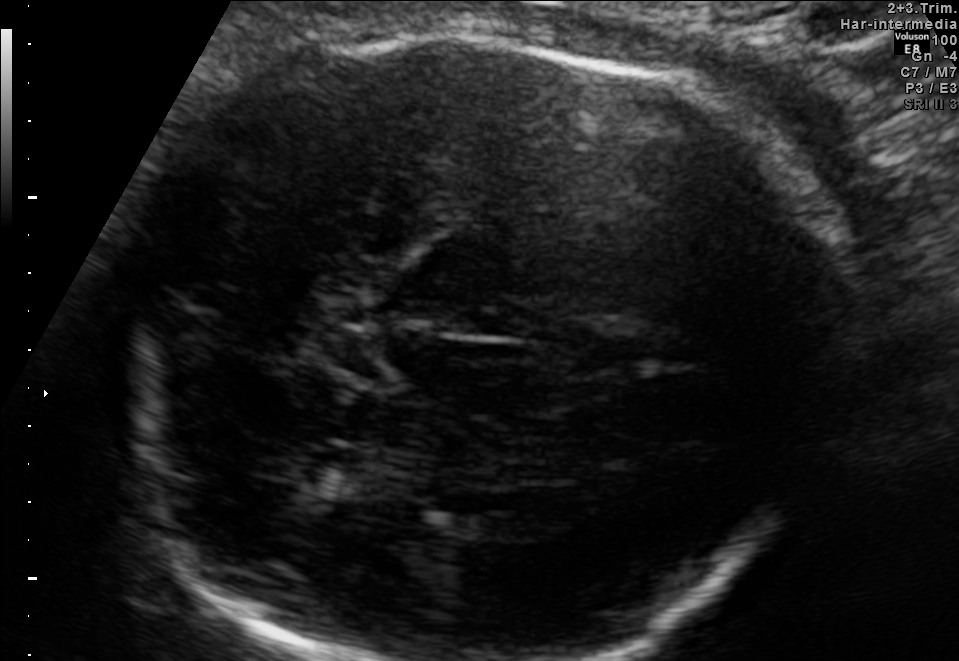
Fetal brain, trans-thalamic plane. Where is the lateral ventricle?

Lateral ventricle bounding box: [276,434,379,498]